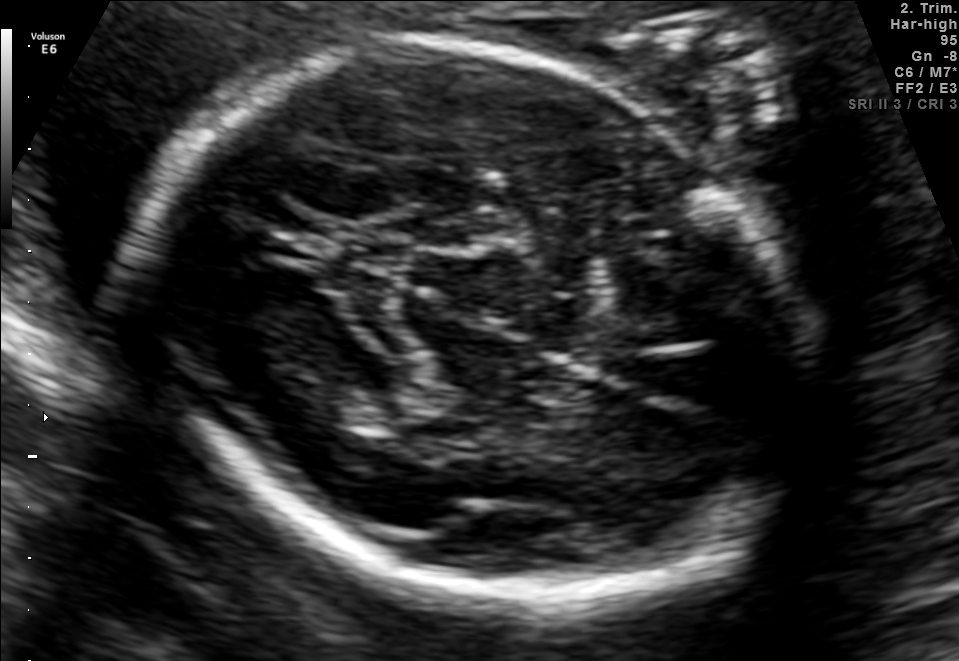
Fetal brain, trans-thalamic plane. Locate the fetal head and, if visible, the cavum septum pellucidum (CSP) and lateral ventricle (LV). Give bounding boxes as [x1,y1,x2,y2].

Head: [143,40,802,601]